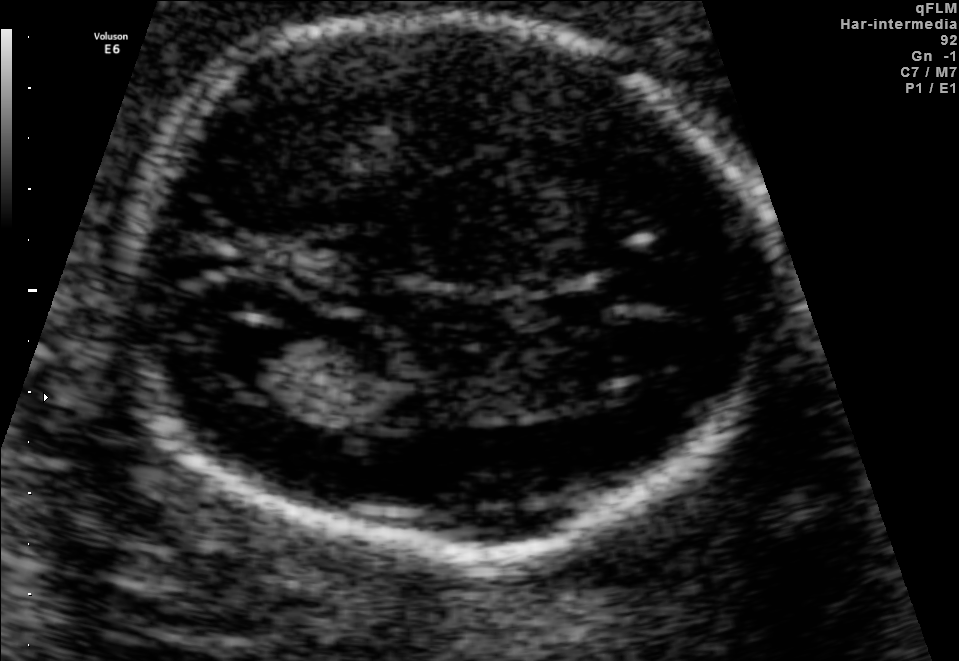
In this fetal brain, trans-ventricular plane, give bounding boxes for the head outline, cavum septum pellucidum (CSP), and lateral ventricle (LV), where visible.

Head: [100,6,783,571]
Lateral ventricle: [190,307,298,392]